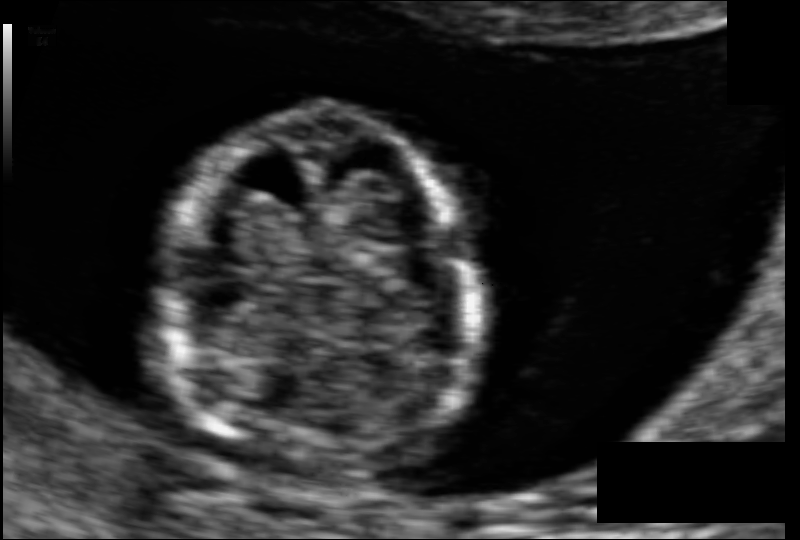
Estimate the fetal head circumference from this 2D ultrasound. Image width: 54.8 mm.

Head circumference: 76.4 mm.